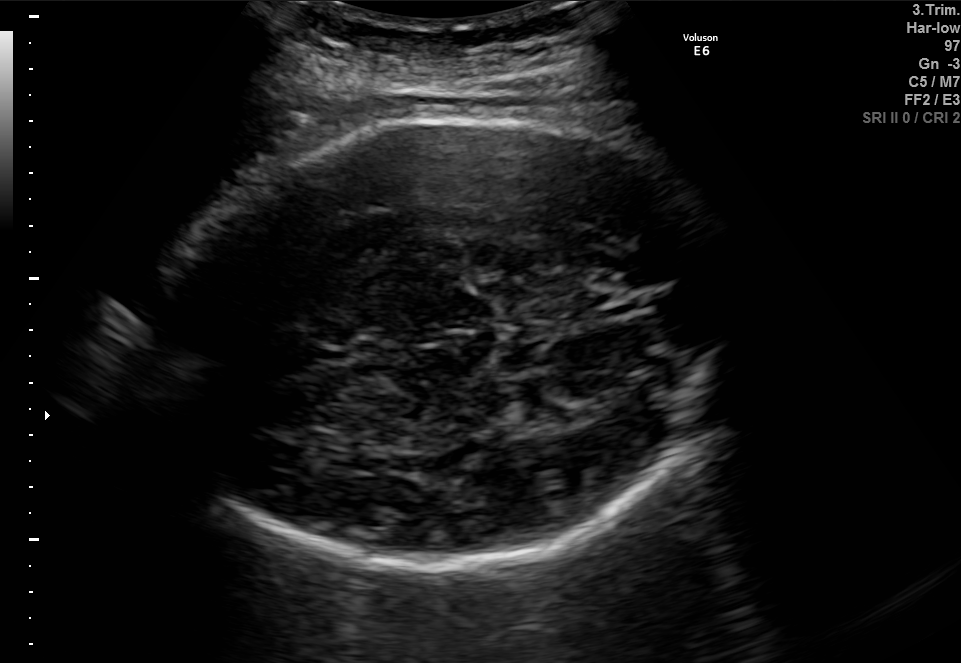
Fetal brain, trans-thalamic plane. Locate the fetal head and, if visible, the cavum septum pellucidum (CSP) and lateral ventricle (LV). Give bounding boxes as [x1,y1,x2,y2].

Head: [147,111,734,564]